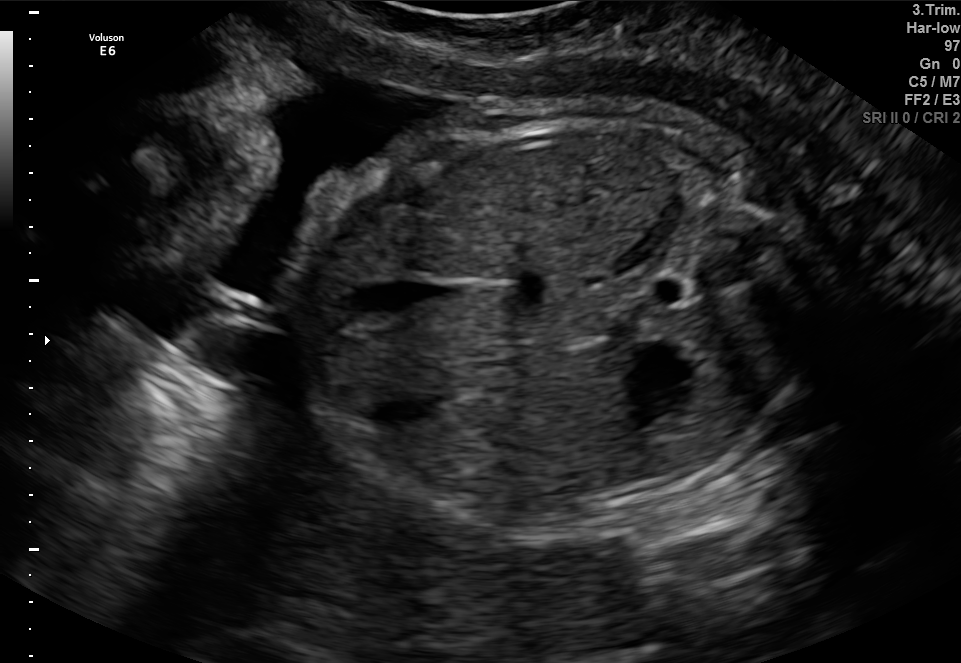
This is a 2D ultrasound frame. Does it show fetal abdomen, fetal brain, fetal femur, fetal thorax, maternal cervix, or other? If it's fetal brain and one of the three standard brain planes (trans-thalamic, trans-cerebellum, trans-ventricular), name which.

Fetal abdomen